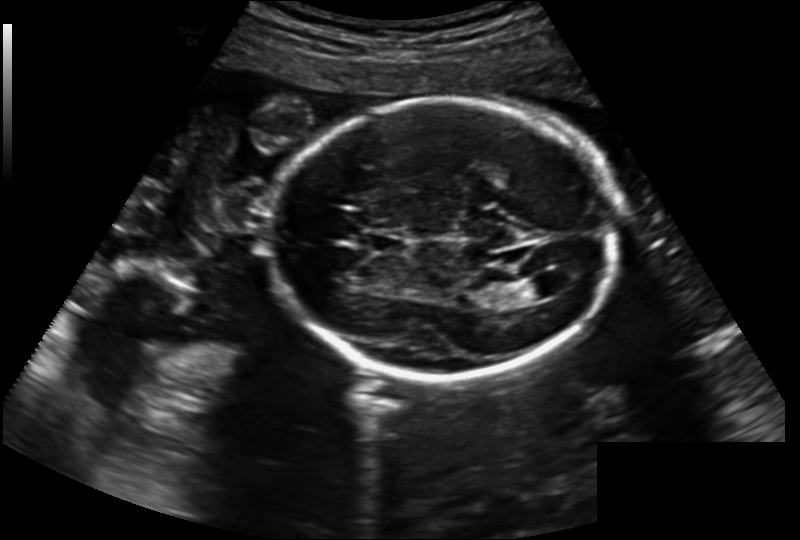
Fetal head ultrasound. Image width: 161.7 mm. Give [x1,y1,x2,y2] bounding boxes for each visible structure among: fetal head, CSP, LV.

Head: [267,100,618,378]
CSP: [368,231,405,252]
Lateral ventricle: [519,272,561,304]